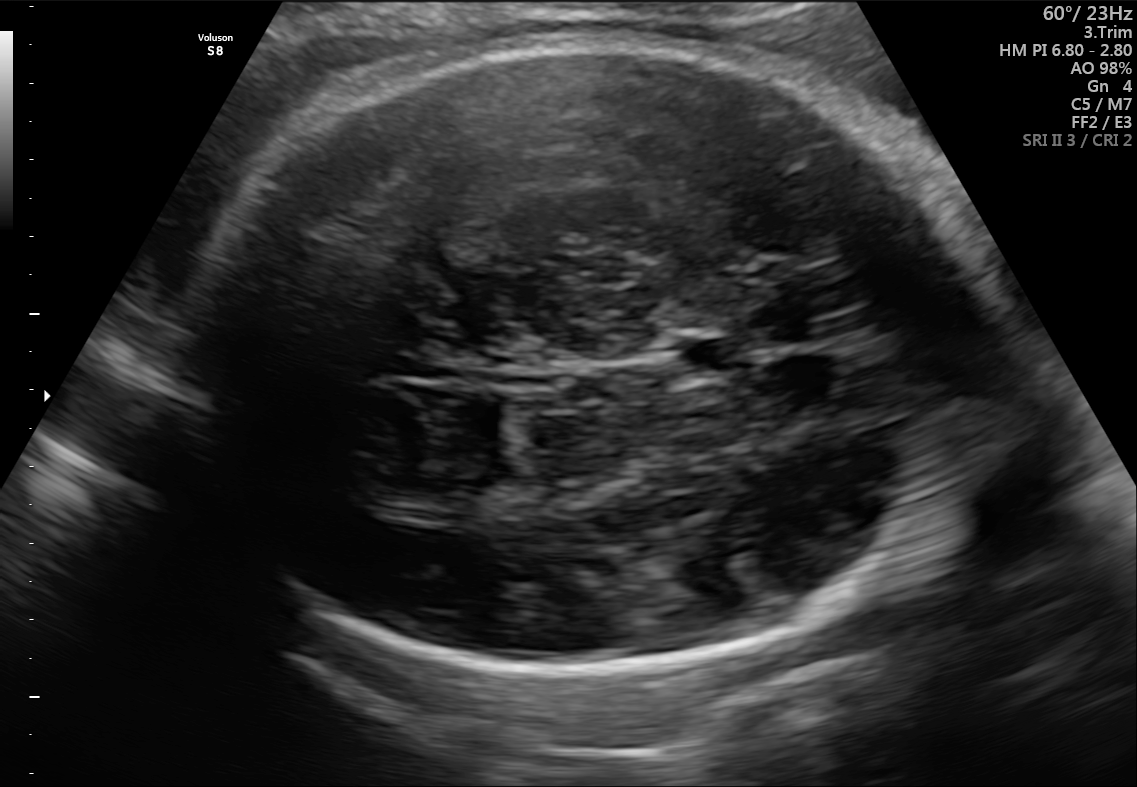
Fetal brain, trans-thalamic plane. Locate the cavum septum pellucidum.

CSP: [674,334,747,379]